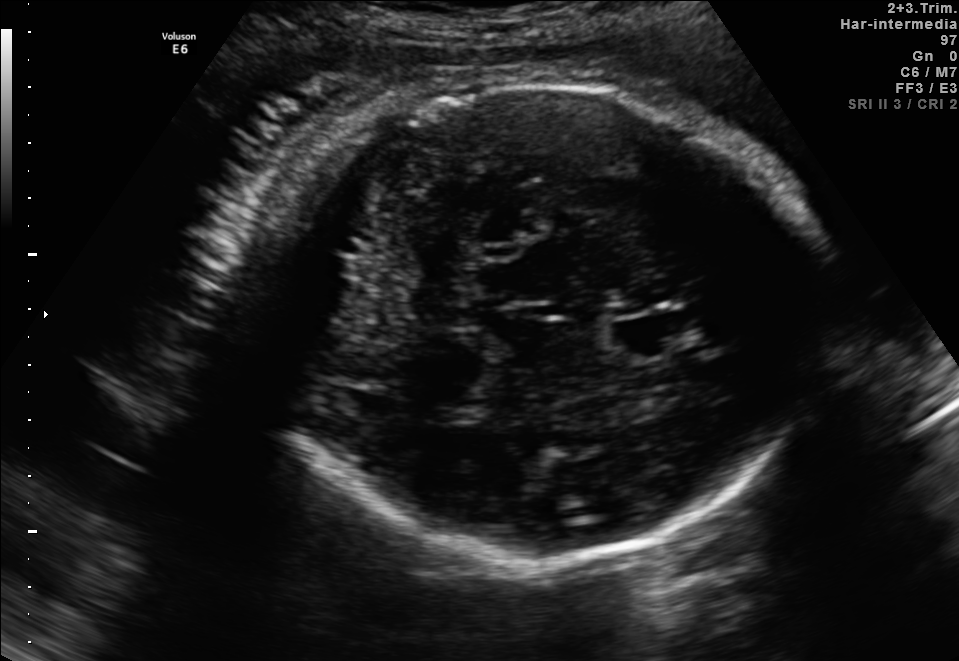
Fetal brain, trans-thalamic plane. Give [x1,y1,x2,y2] bounding boxes for each visible structure among: fetal head, CSP, LV.

Head: [225,83,818,562]
CSP: [611,310,693,359]